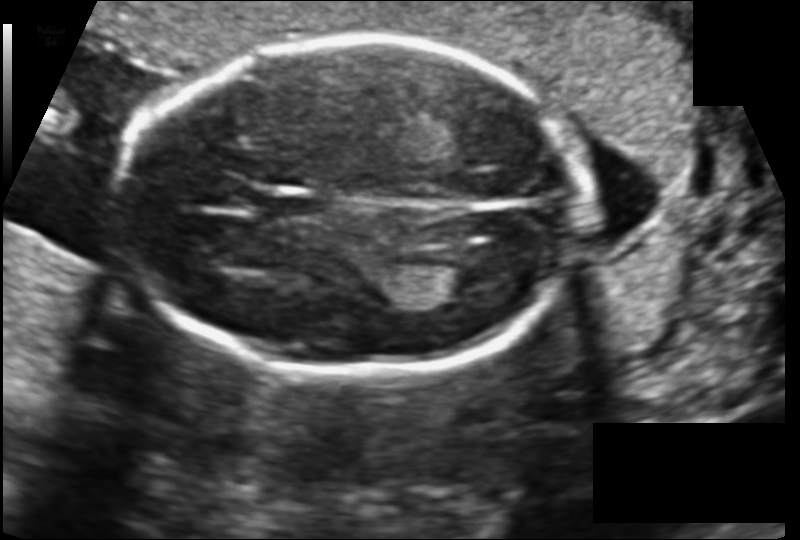
Fetal head ultrasound. Image width: 102.7 mm. Locate the cavum septum pellucidum.

CSP: [263,193,326,224]